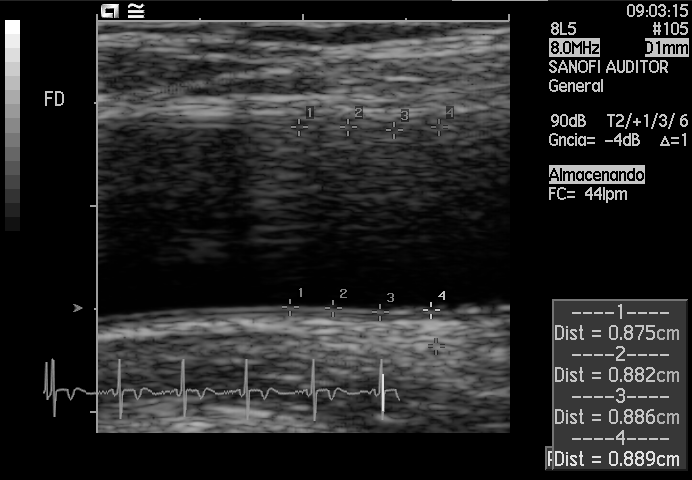
This is a 2D ultrasound frame. Does it show fetal abdomen, fetal brain, fetal femur, fetal thorax, maternal cervix, or other? If it's fetal brain and one of the three standard brain planes (trans-thalamic, trans-cerebellum, trans-ventricular), name which.

Other